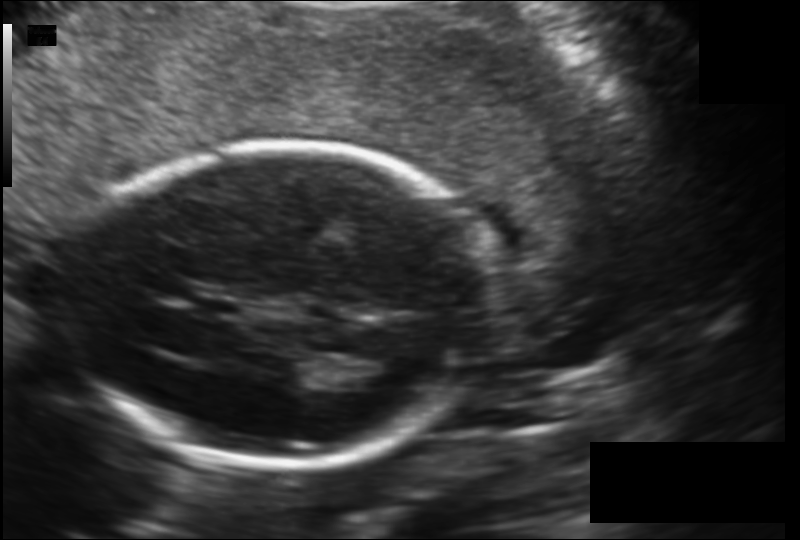
Fetal head ultrasound. Image width: 117.3 mm. Where is the fetal head?

Head bounding box: [70,145,493,472]